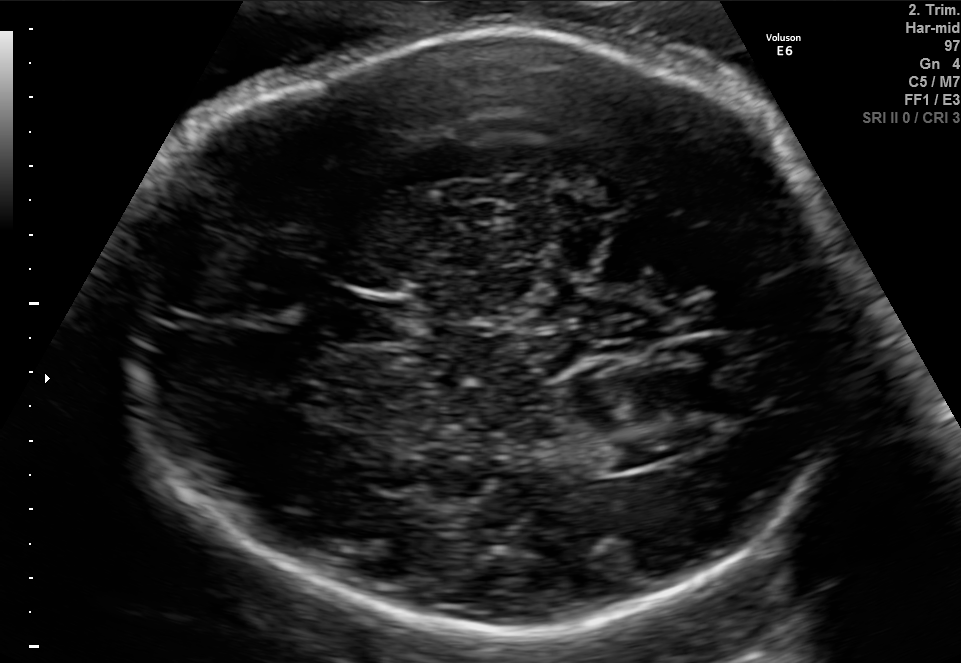
Fetal brain, trans-ventricular plane. Locate the lateral ventricle.

Lateral ventricle: [611,424,690,472]